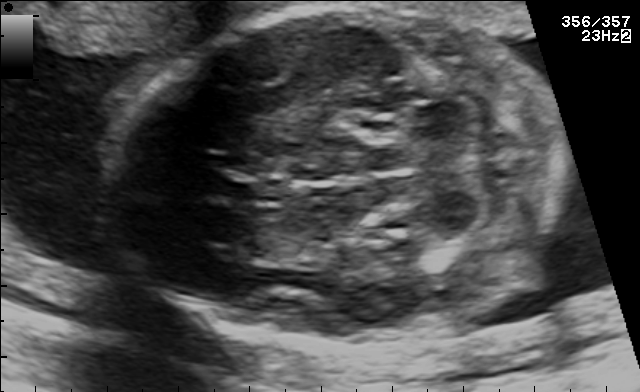
Fetal brain, trans-cerebellum plane. Locate the fetal head.

Head: [108,11,564,339]